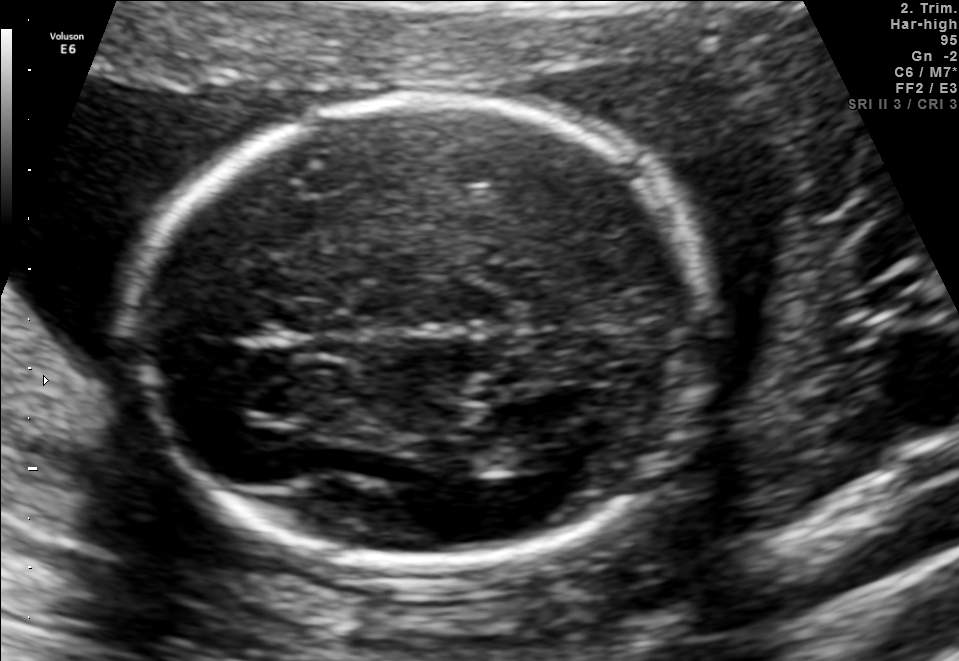
Fetal brain, trans-thalamic plane. Give [x1,y1,x2,y2] bounding boxes for each visible structure among: fetal head, CSP, LV.

Head: [137,98,698,559]
Lateral ventricle: [471,431,565,478]